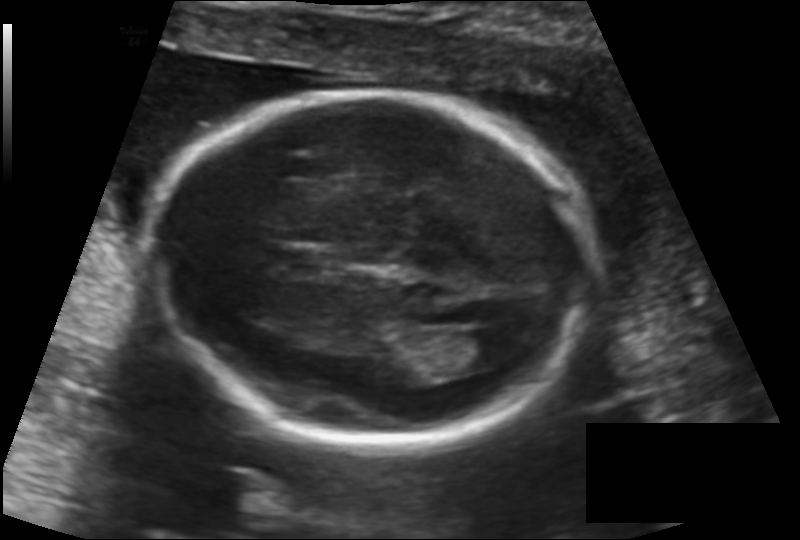
Fetal head ultrasound. Image width: 109.6 mm. Locate the lateral ventricle.

Lateral ventricle: [448,325,516,373]